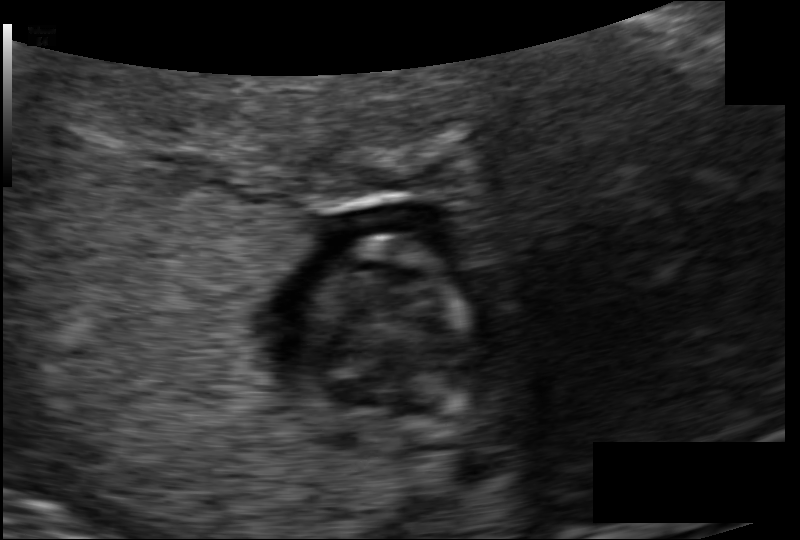
What is the fetal head circumference? Image width is 78.7 mm.

62.5 mm